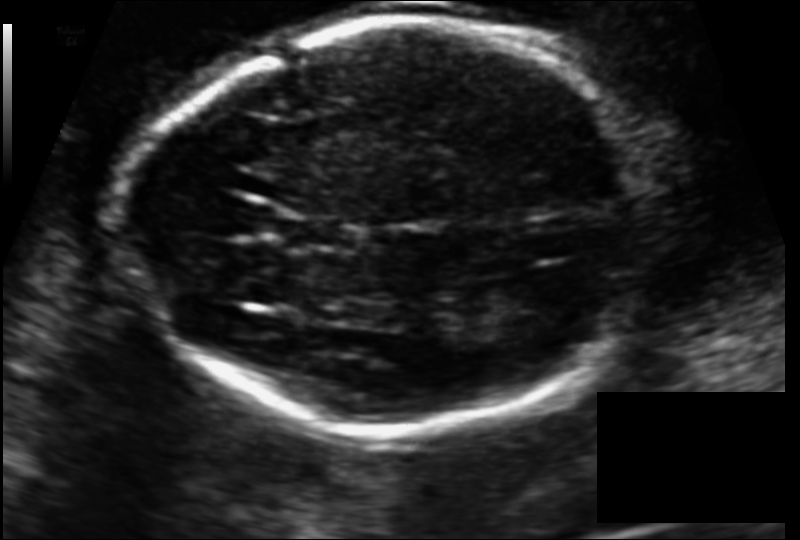
Estimate the fetal head circumference from this 2D ultrasound. Image width: 98.9 mm.

Head circumference: 189.1 mm.